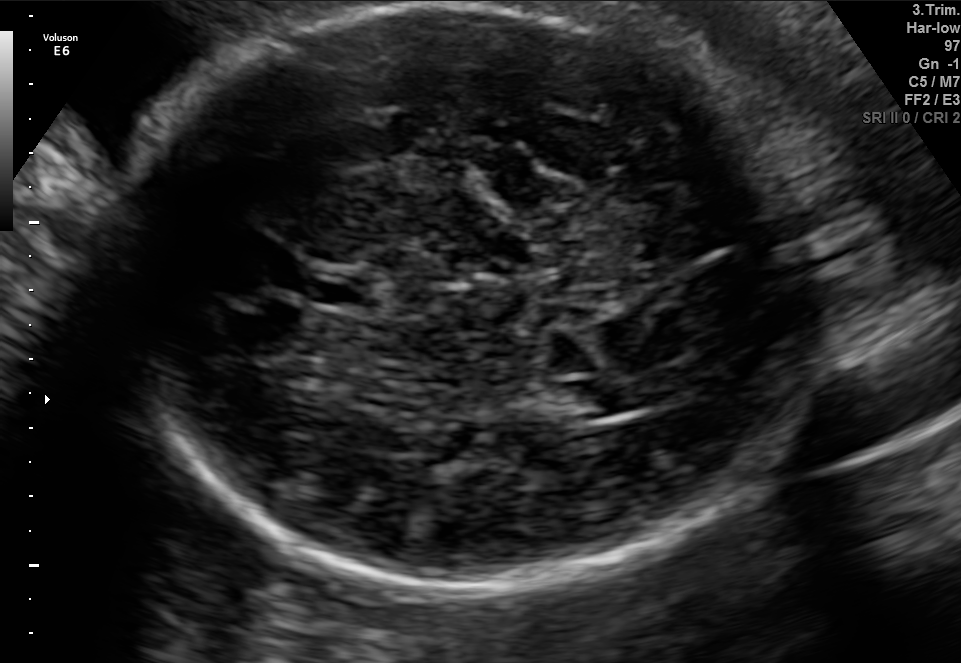
Fetal brain, trans-ventricular plane. Where is the cavum septum pellucidum?

CSP bounding box: [311,270,371,311]